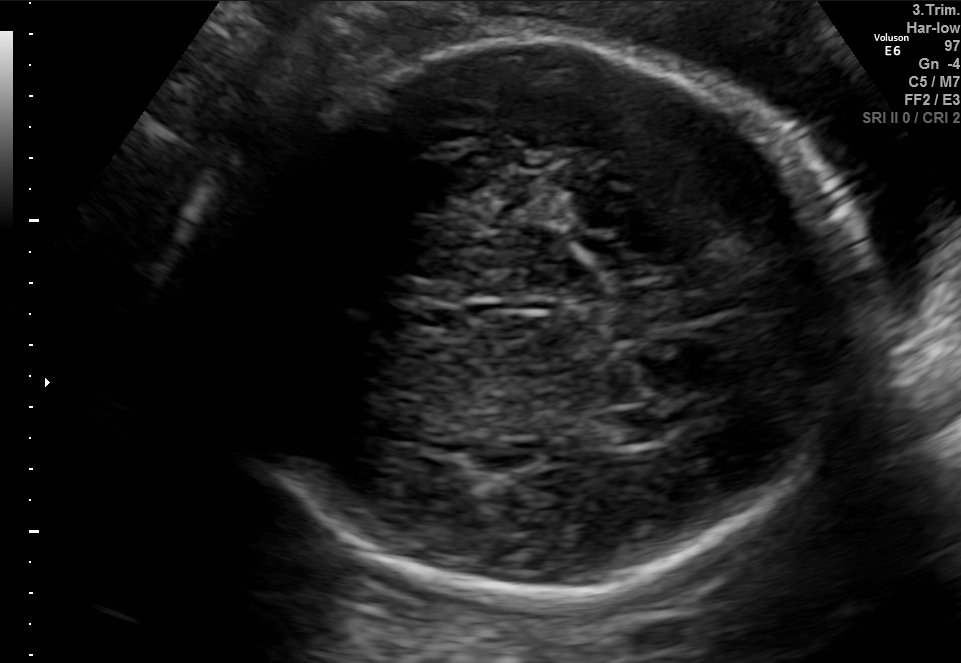
Fetal brain, trans-thalamic plane. Where is the lateral ventricle?

Lateral ventricle bounding box: [584,404,662,453]